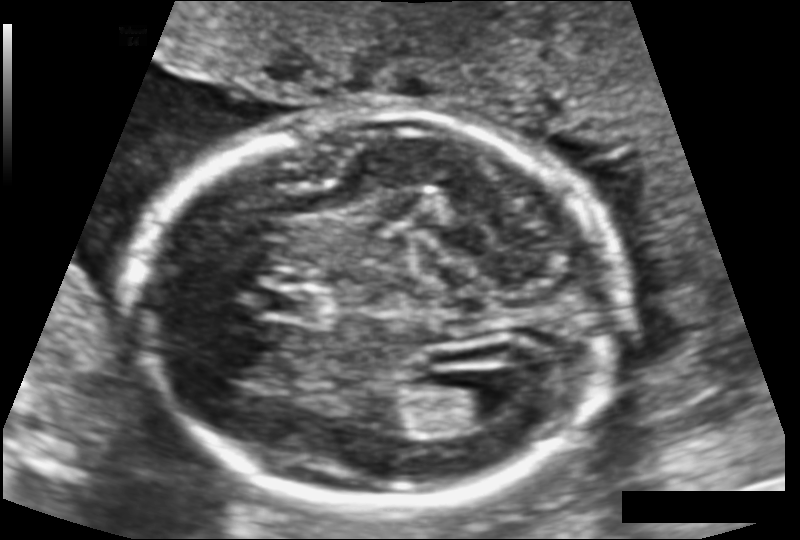
From this fetal ultrasound, estimate the head circumference (image width 99.5 mm).

Head circumference: 179.0 mm.